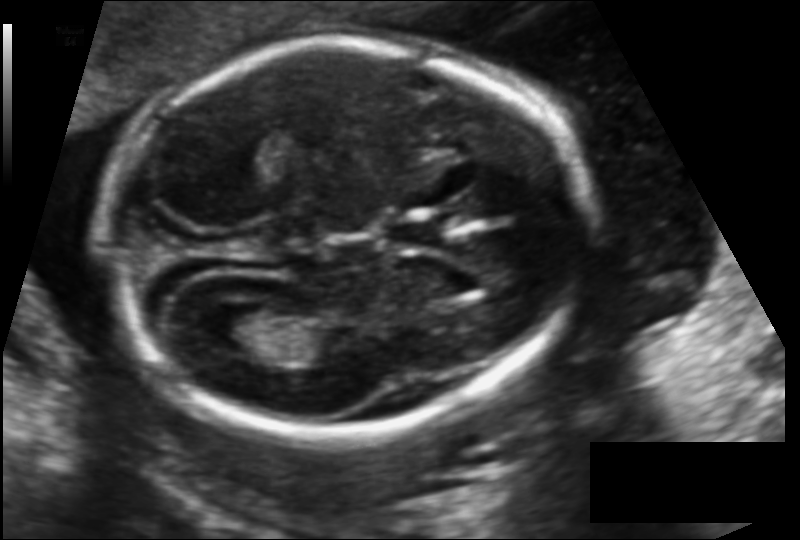
Fetal head ultrasound. Image width: 98.7 mm. Locate the lateral ventricle.

Lateral ventricle: [200,308,271,352]